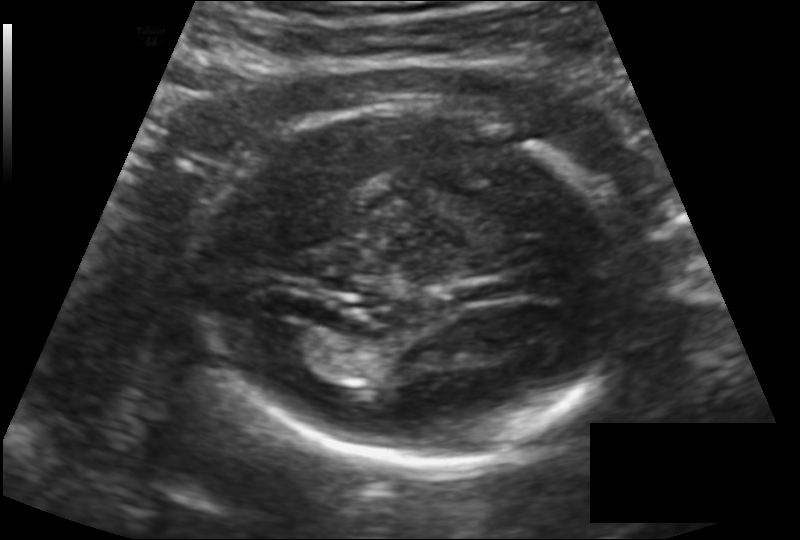
Fetal head ultrasound. Image width: 113.7 mm. Locate the fetal head.

Head: [206,107,627,469]